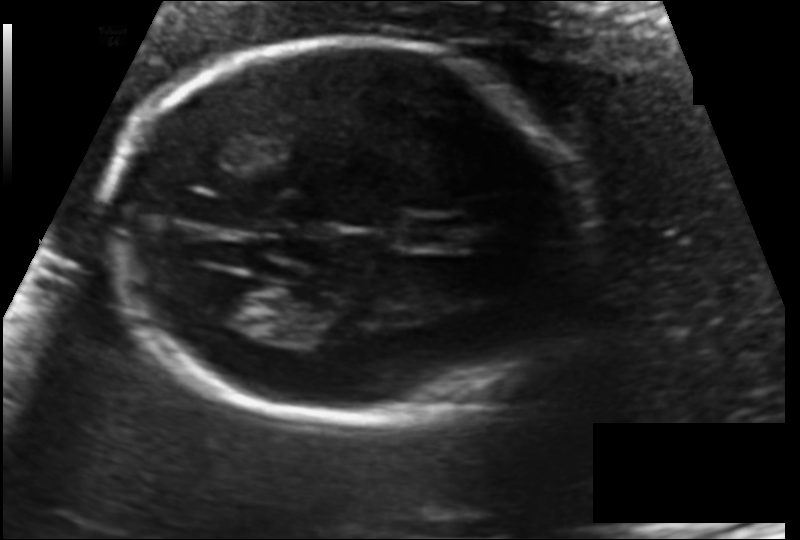
Measure the fetal head circumference shown in this ultrasound image. Image width: 97.9 mm.

Head circumference: 170.2 mm.